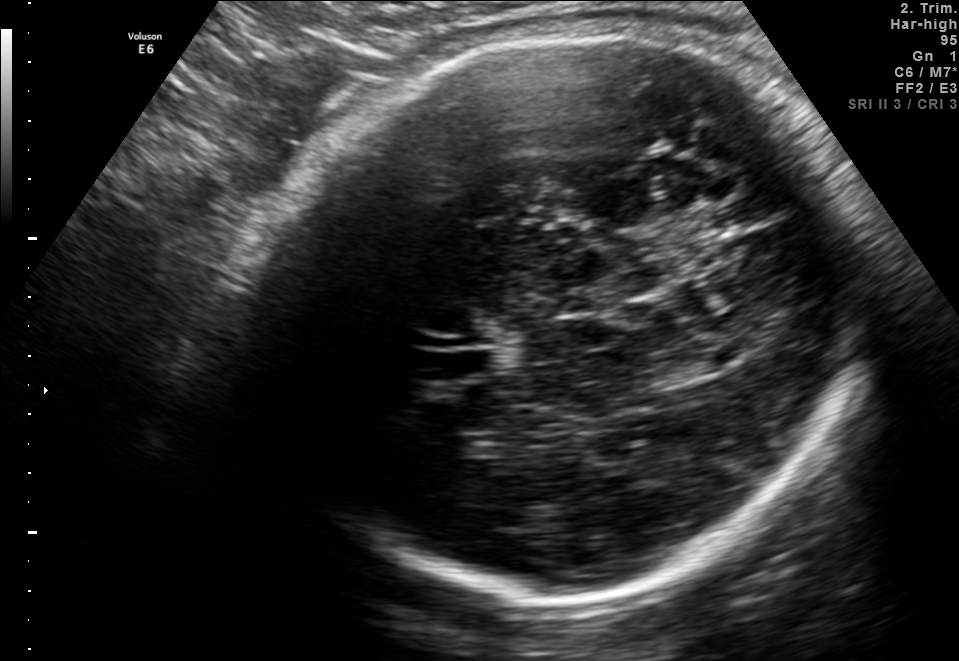
In this fetal brain, trans-thalamic plane, give bounding boxes for the head outline, cavum septum pellucidum (CSP), and lateral ventricle (LV), where visible.

Head: [232,32,867,597]
Lateral ventricle: [670,348,723,383]